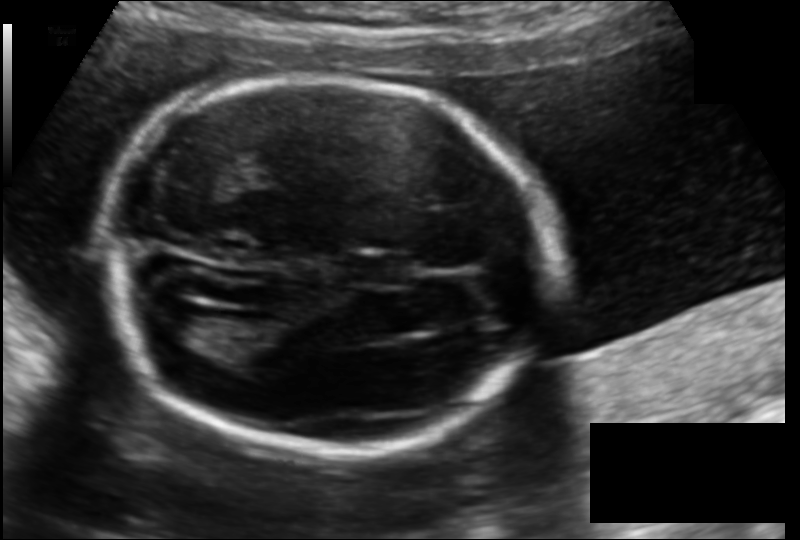
From this fetal ultrasound, estimate the head circumference (image width 107.8 mm).

Head circumference: 180.9 mm.